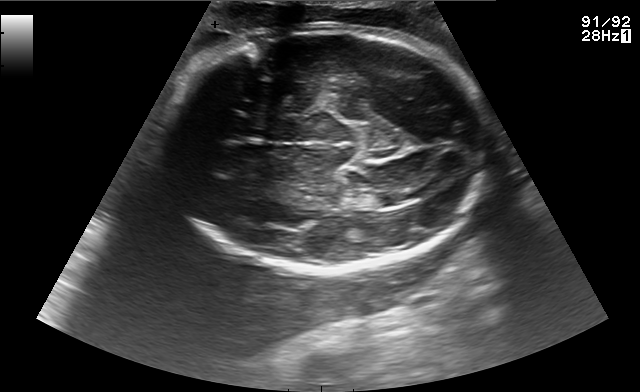
Fetal brain, trans-thalamic plane. Where is the lateral ventricle?

Lateral ventricle bounding box: [371,184,421,212]